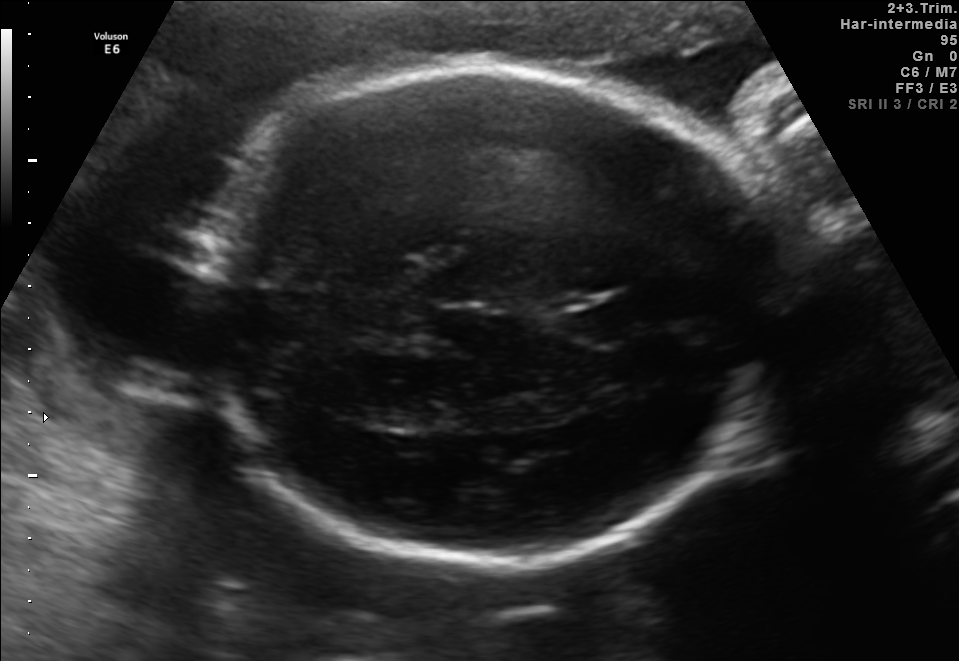
In this fetal brain, trans-thalamic plane, give the bounding box of the fetal head.

[191,68,786,561]